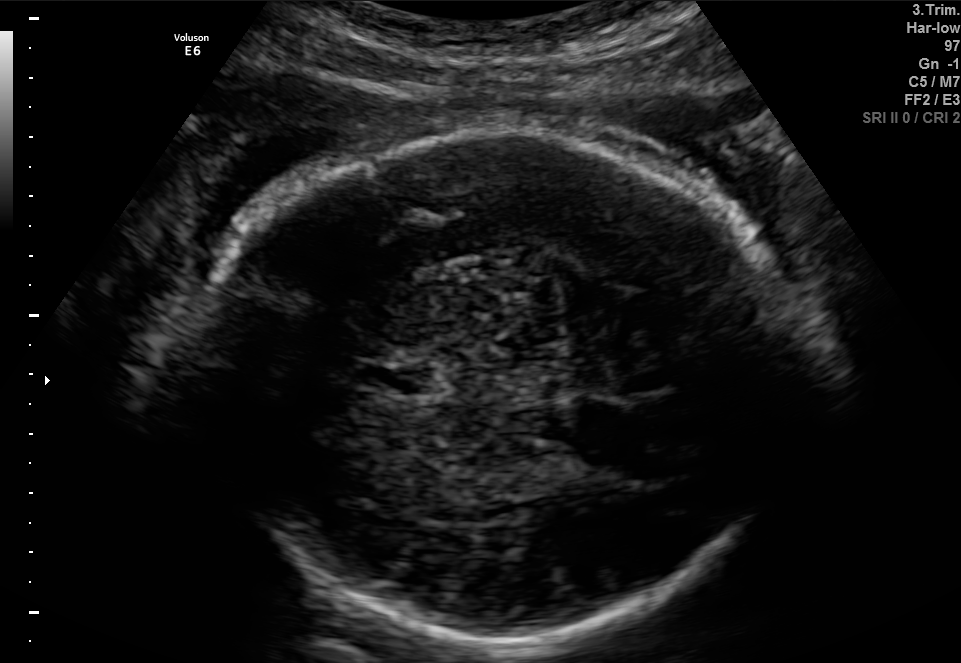
Fetal brain, trans-thalamic plane. Locate the fetal head and, if visible, the cavum septum pellucidum (CSP) and lateral ventricle (LV). Give bounding boxes as [x1,y1,x2,y2].

Head: [188,130,809,643]
CSP: [357,360,420,398]